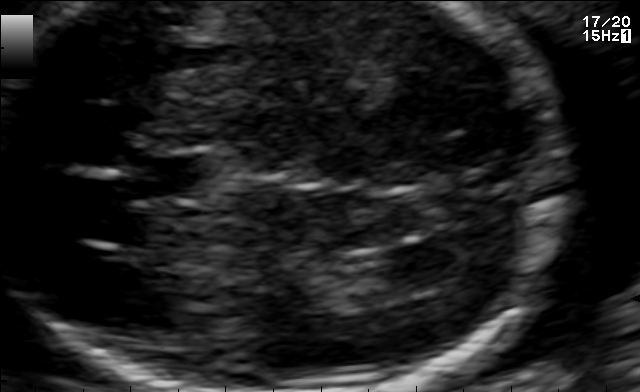
Fetal brain, trans-ventricular plane. Give [x1,y1,x2,y2] bounding boxes for each visible structure among: CSP, LV.

CSP: [130,157,201,197]
Lateral ventricle: [374,231,477,298]